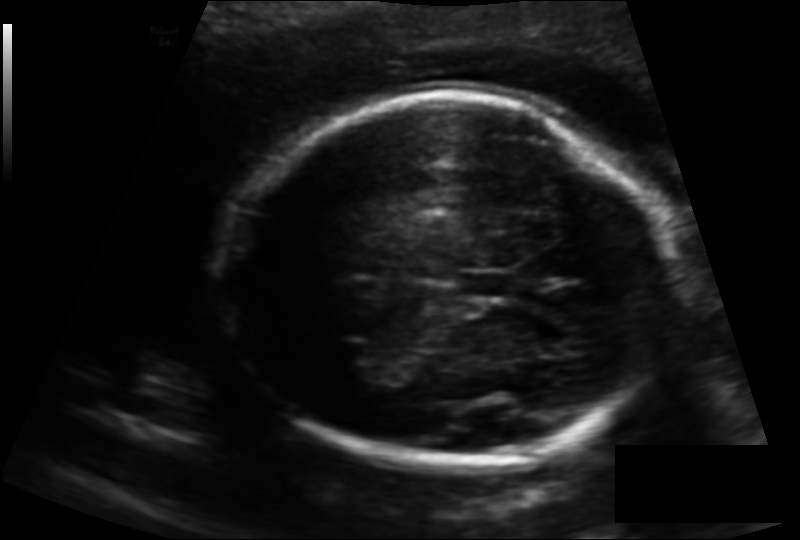
Fetal head ultrasound. Image width: 112.7 mm. Where is the fetal head?

Head bounding box: [224,95,677,465]